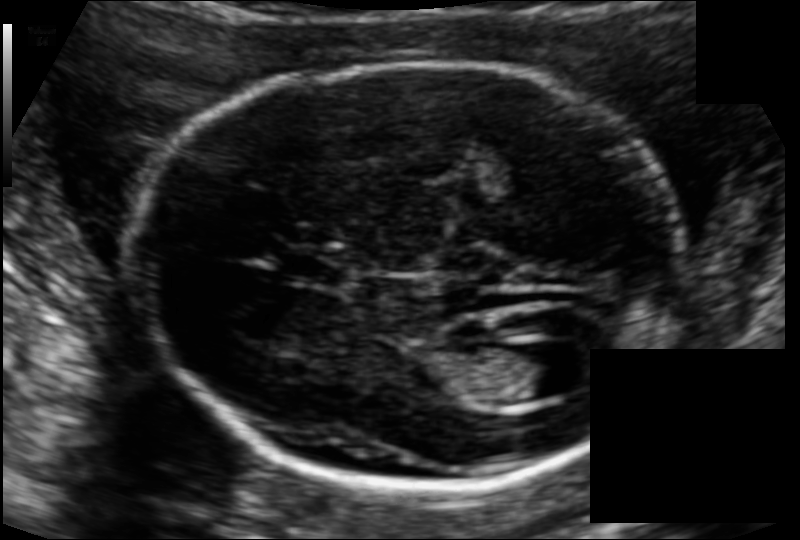
Estimate the fetal head circumference from this 2D ultrasound. Image width: 88.5 mm.

Head circumference: 175.2 mm.